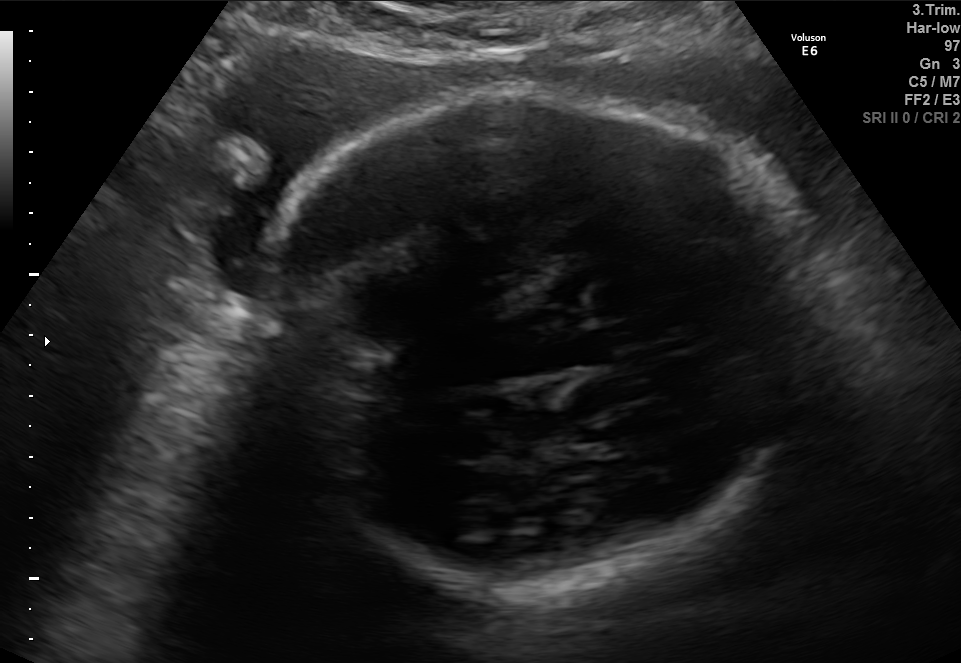
Which standard ultrasound plane is shown: fetal abdomen, fetal brain, fetal femur, fetal thorax, maternal cervix, or other? If it's fetal brain and one of the three standard brain planes (trans-thalamic, trans-cerebellum, trans-ventricular), name which.

Fetal brain (trans-thalamic plane)